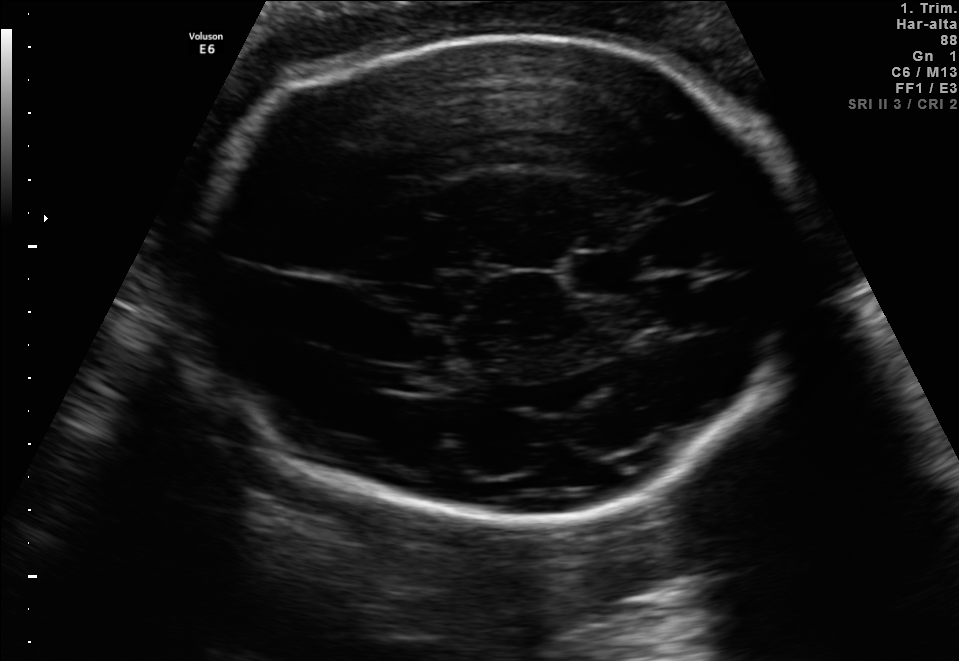
Fetal brain, trans-thalamic plane. Locate the fetal head and, if visible, the cavum septum pellucidum (CSP) and lateral ventricle (LV). Give bounding boxes as [x1,y1,x2,y2].

Head: [193,33,804,518]
CSP: [574,254,638,292]
Lateral ventricle: [370,363,449,396]